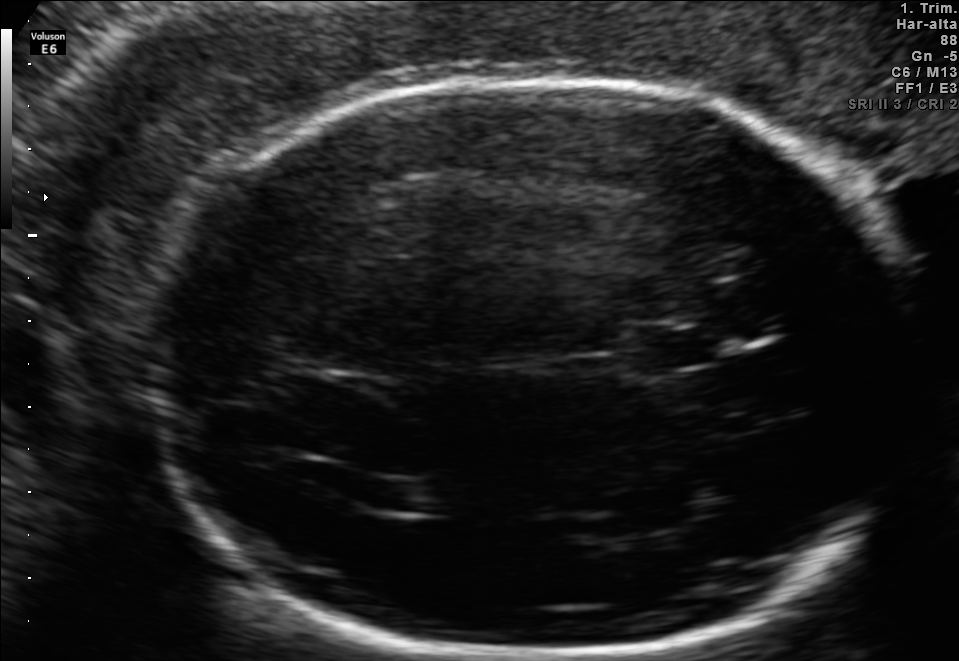
Fetal brain, trans-thalamic plane. Locate the fetal head and, if visible, the cavum septum pellucidum (CSP) and lateral ventricle (LV). Give bounding boxes as [x1,y1,x2,y2].

Head: [135,83,912,656]
CSP: [633,325,722,373]
Lateral ventricle: [371,480,452,515]